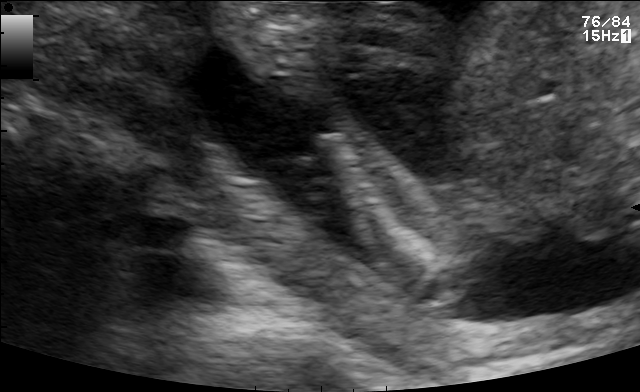
This is a 2D ultrasound frame. Does it show fetal abdomen, fetal brain, fetal femur, fetal thorax, maternal cervix, or other? If it's fetal brain and one of the three standard brain planes (trans-thalamic, trans-cerebellum, trans-ventricular), name which.

Other